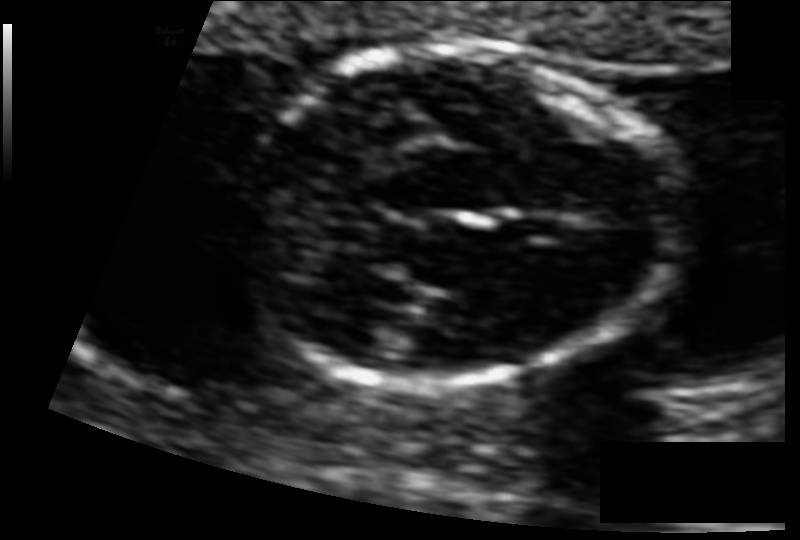
Fetal head ultrasound. Image width: 58.4 mm. Locate the cavum septum pellucidum.

CSP: [503,212,559,242]